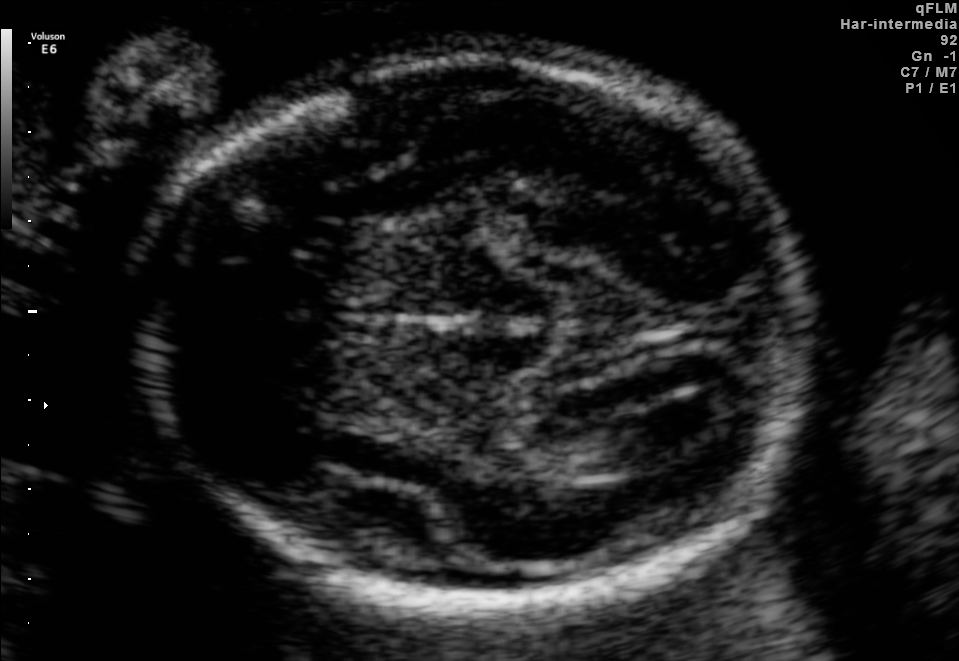
Fetal brain, trans-thalamic plane. Locate the fetal head.

Head: [134,56,817,601]